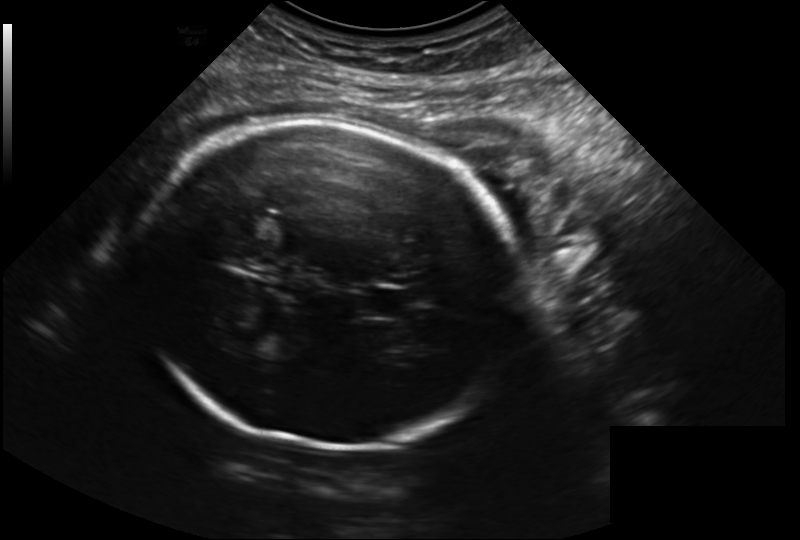
Measure the fetal head circumference shown in this ultrasound image. Image width: 178.0 mm.

Head circumference: 254.6 mm.